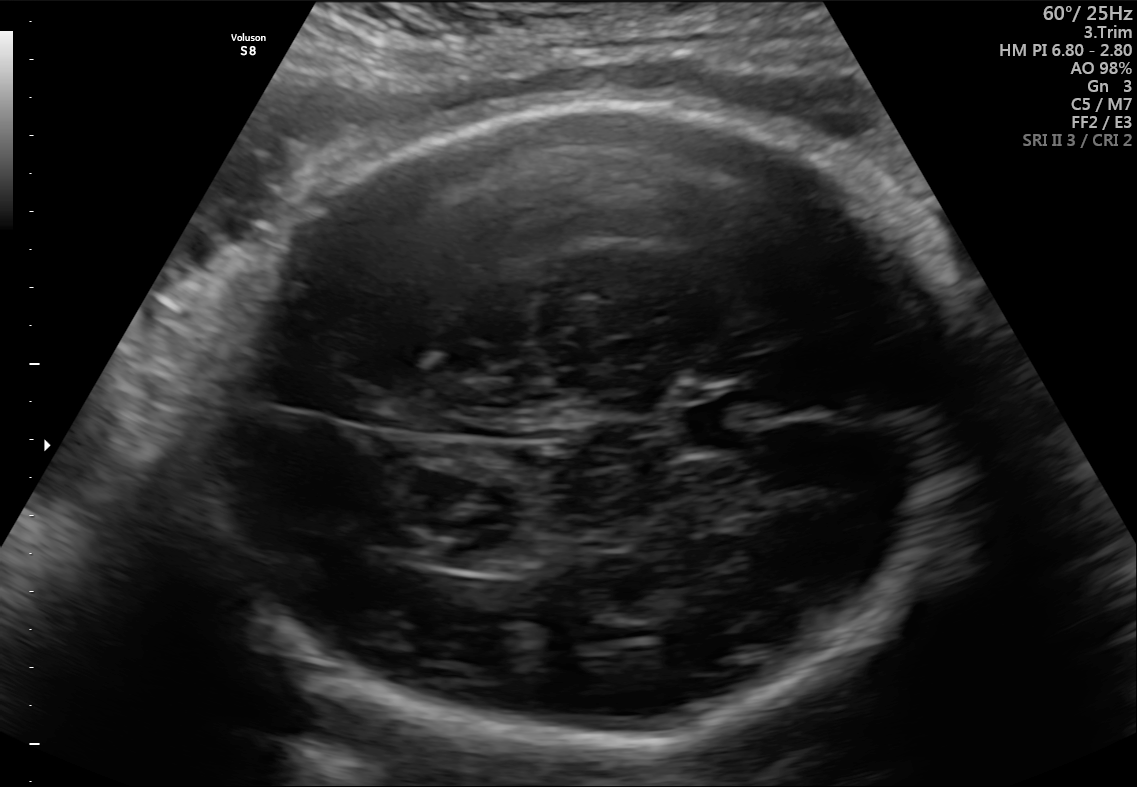
In this fetal brain, trans-thalamic plane, give the bounding box of the lateral ventricle.

[426,540,515,575]